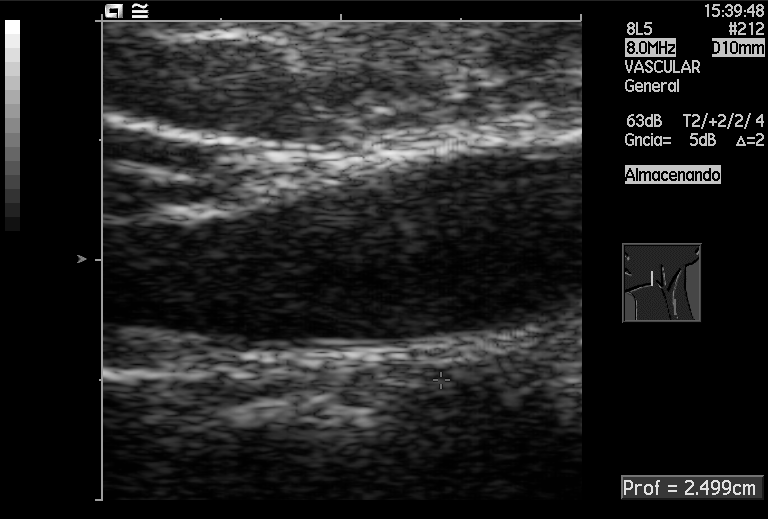
This is a 2D ultrasound frame. Does it show fetal abdomen, fetal brain, fetal femur, fetal thorax, maternal cervix, or other? If it's fetal brain and one of the three standard brain planes (trans-thalamic, trans-cerebellum, trans-ventricular), name which.

Other